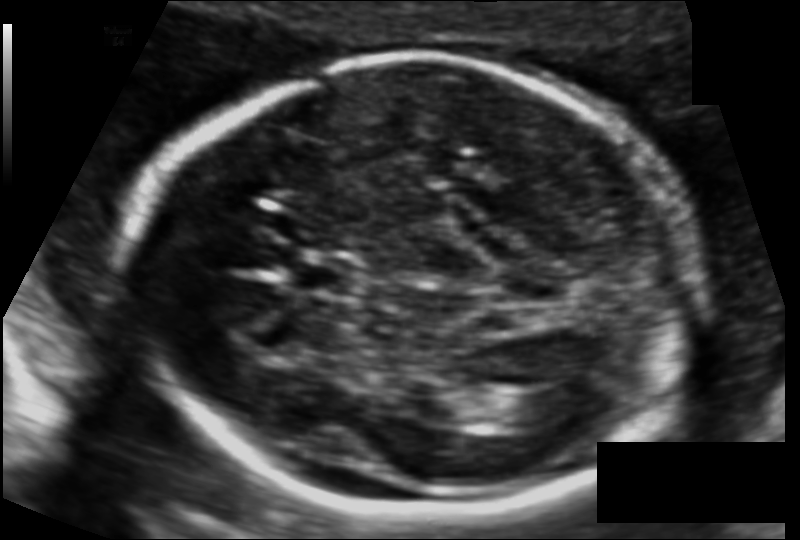
In this fetal head ultrasound, give the bounding box of the fetal head. Image width: 89.5 mm.

[128,59,702,512]